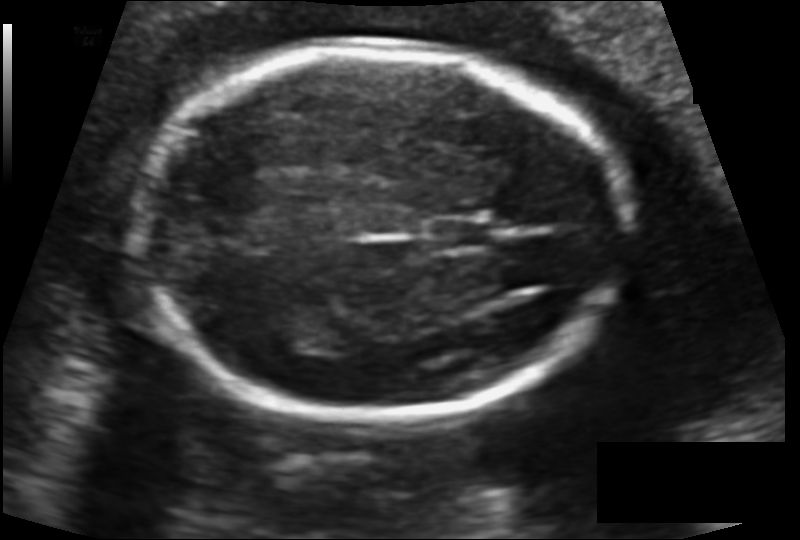
Fetal head ultrasound. Image width: 98.1 mm. Locate the fetal head.

Head: [134,51,626,417]